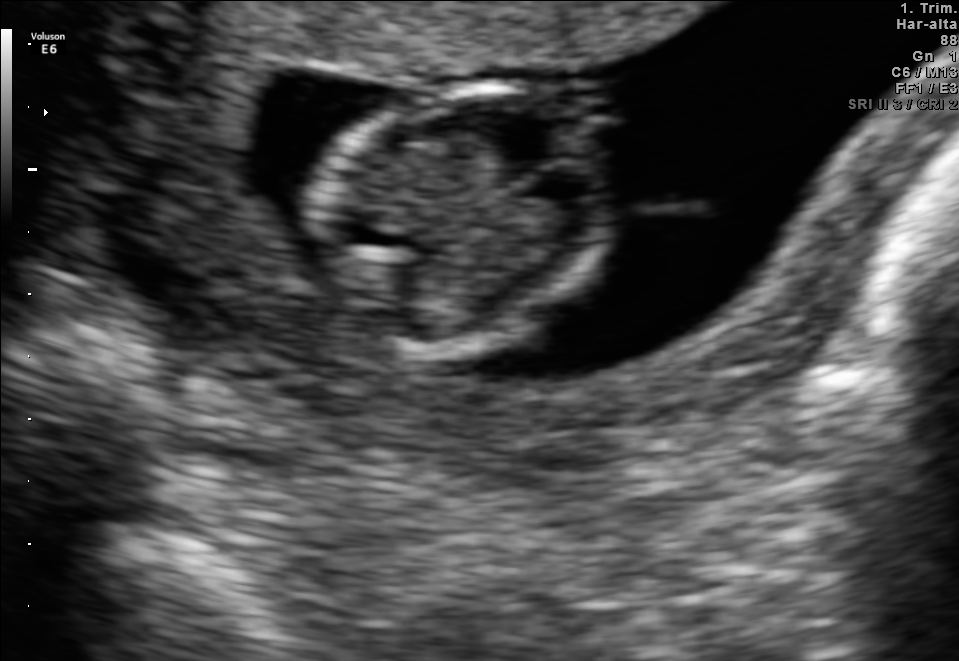
Fetal brain, trans-thalamic plane. Where is the fetal head?

Head bounding box: [302,87,615,348]